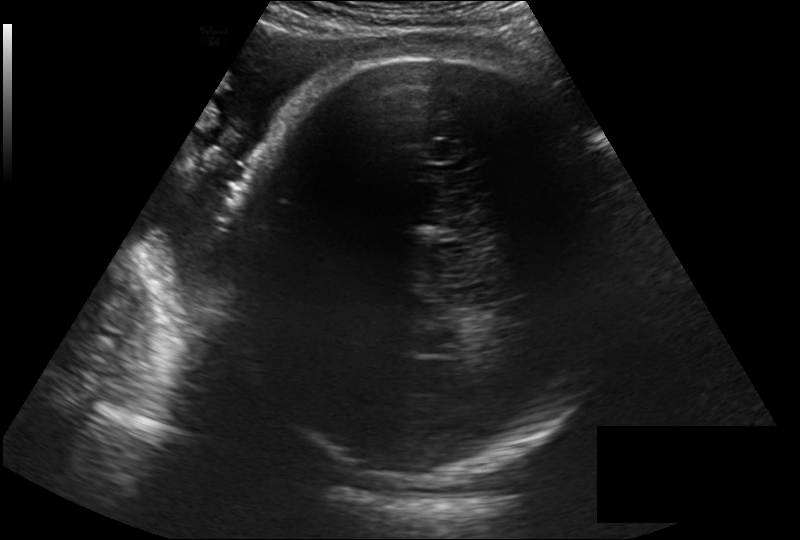
Estimate the fetal head circumference from this 2D ultrasound.

Head circumference: 330.7 mm (image width 206.0 mm).